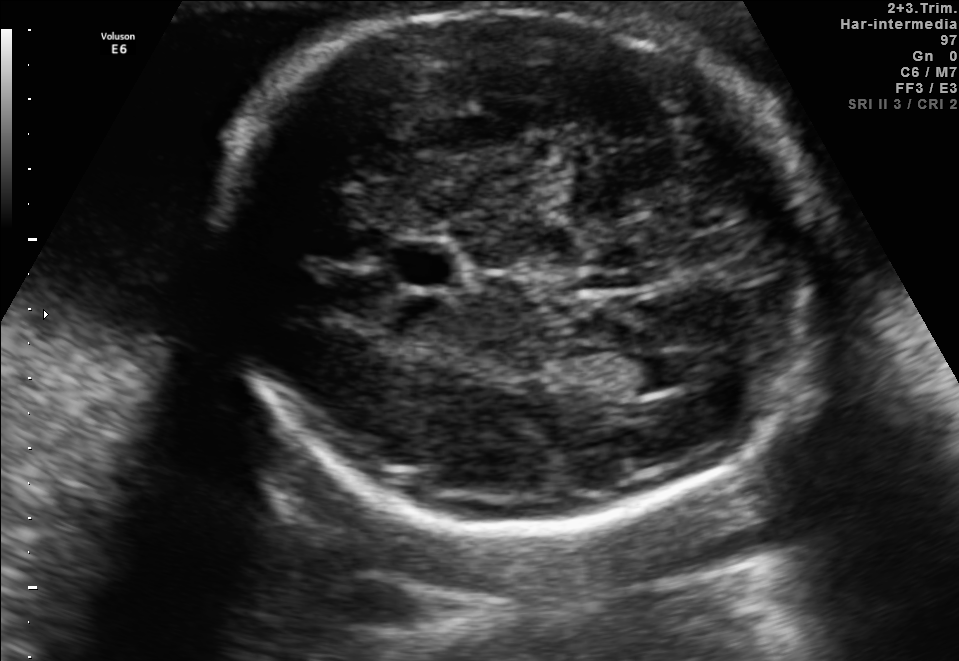
Fetal brain, trans-ventricular plane. Locate the cavum septum pellucidum.

CSP: [381,242,467,288]